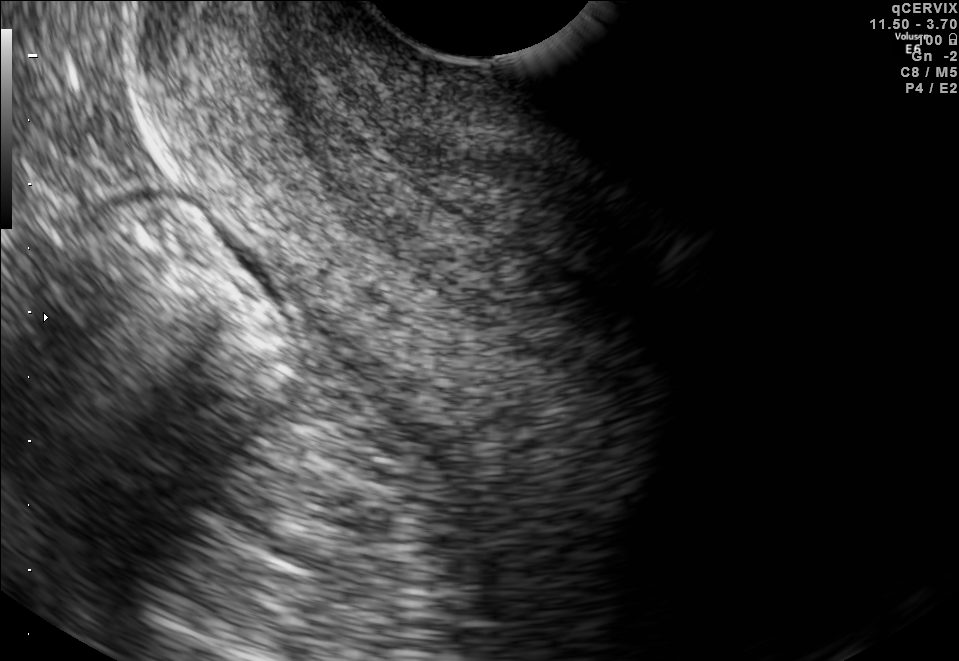
This is a 2D ultrasound frame. Does it show fetal abdomen, fetal brain, fetal femur, fetal thorax, maternal cervix, or other? If it's fetal brain and one of the three standard brain planes (trans-thalamic, trans-cerebellum, trans-ventricular), name which.

Maternal cervix